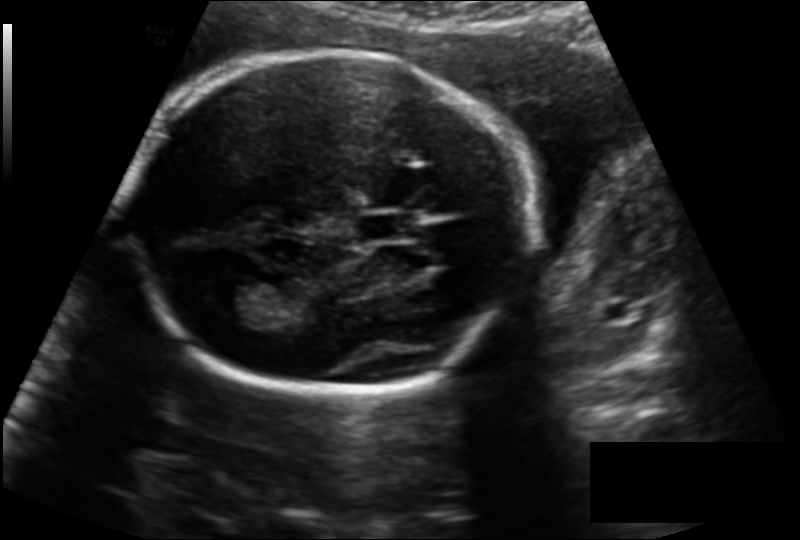
From this fetal ultrasound, estimate the head circumference (image width 122.1 mm).

Head circumference: 185.1 mm.